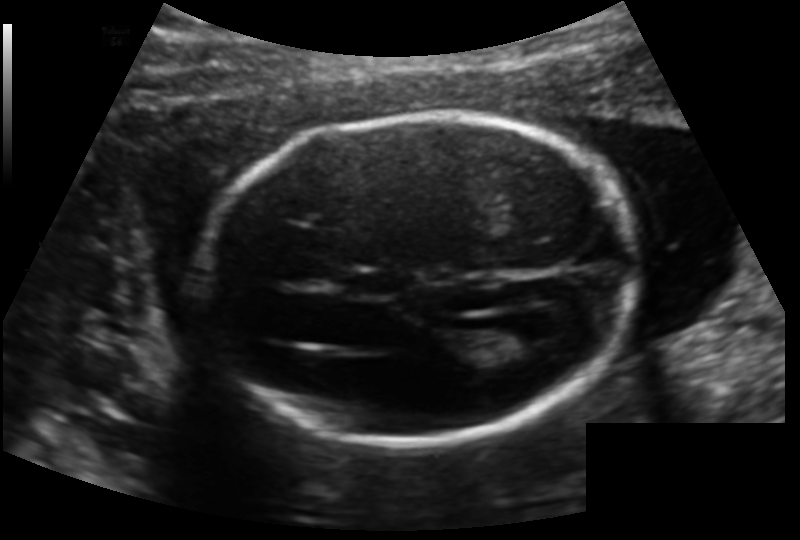
Fetal head ultrasound. Image width: 112.1 mm. Locate the fetal head.

Head: [203,114,637,444]